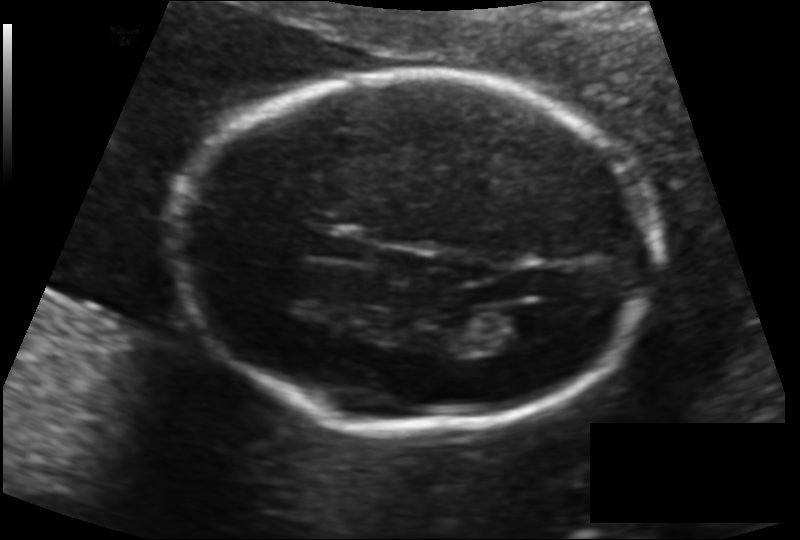
Fetal head ultrasound. Image width: 107.4 mm. Where is the cavum septum pellucidum?

CSP bounding box: [306,226,367,265]